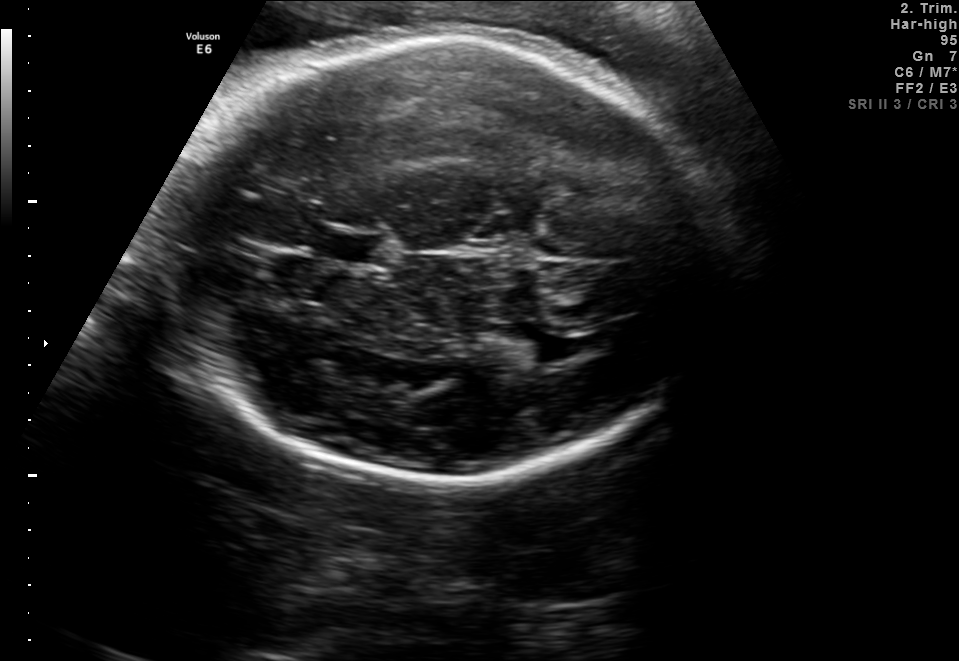
Fetal brain, trans-thalamic plane. Where is the cavum septum pellucidum?

CSP bounding box: [323,228,381,265]